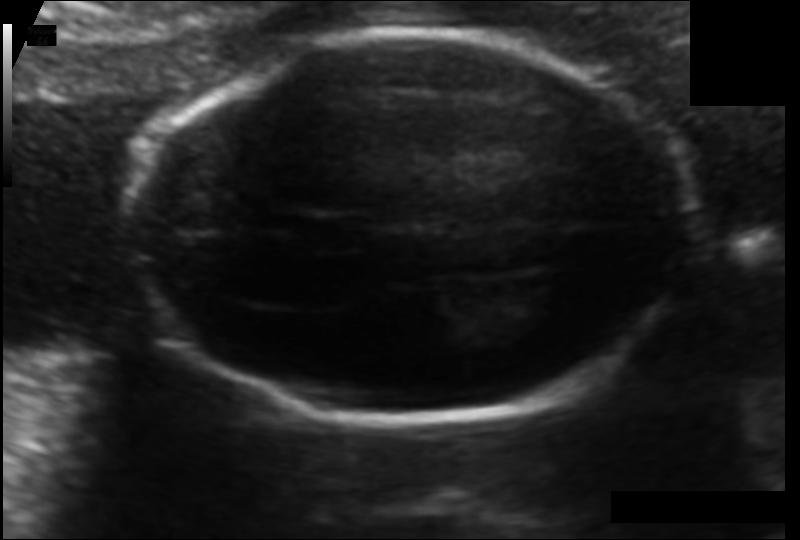
Fetal head ultrasound. Image width: 82.3 mm. Give [x1,y1,x2,y2] bounding boxes for each visible structure among: fetal head, CSP, LV.

Head: [133,31,692,421]